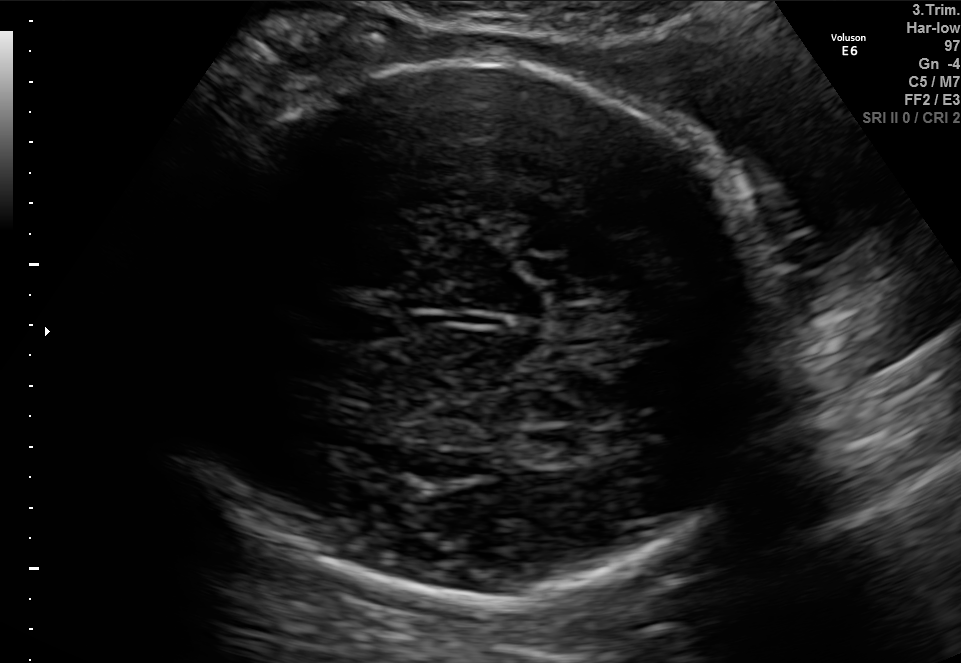
Fetal brain, trans-thalamic plane. Where is the cavum septum pellucidum?

CSP bounding box: [318,312,403,342]